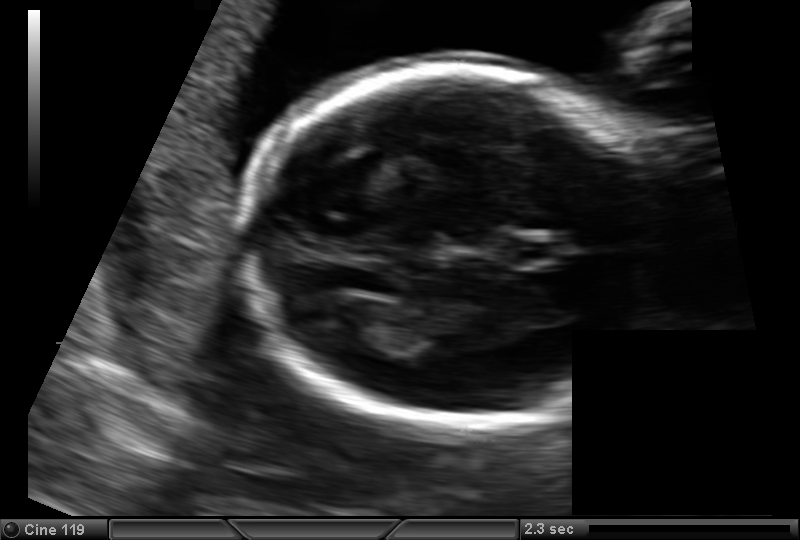
Fetal head ultrasound. Image width: 103.2 mm. Locate the cavum septum pellucidum.

CSP: [507,234,562,269]